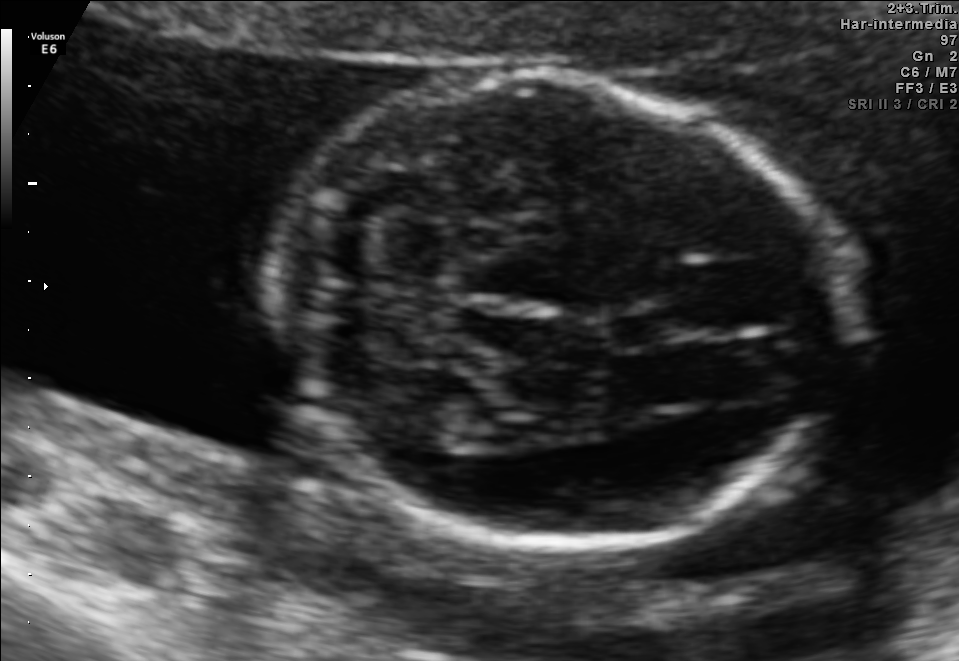
In this fetal brain, trans-cerebellum plane, give bounding boxes for the head outline, cavum septum pellucidum (CSP), and lateral ventricle (LV), where visible.

Head: [267,78,842,543]
CSP: [602,303,685,354]